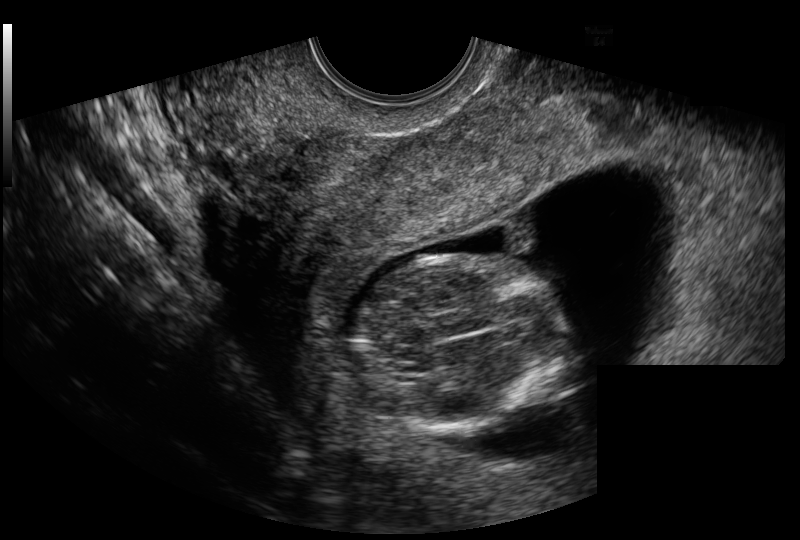
From this fetal ultrasound, estimate the head circumference (image width 103.2 mm).

Head circumference: 82.6 mm.